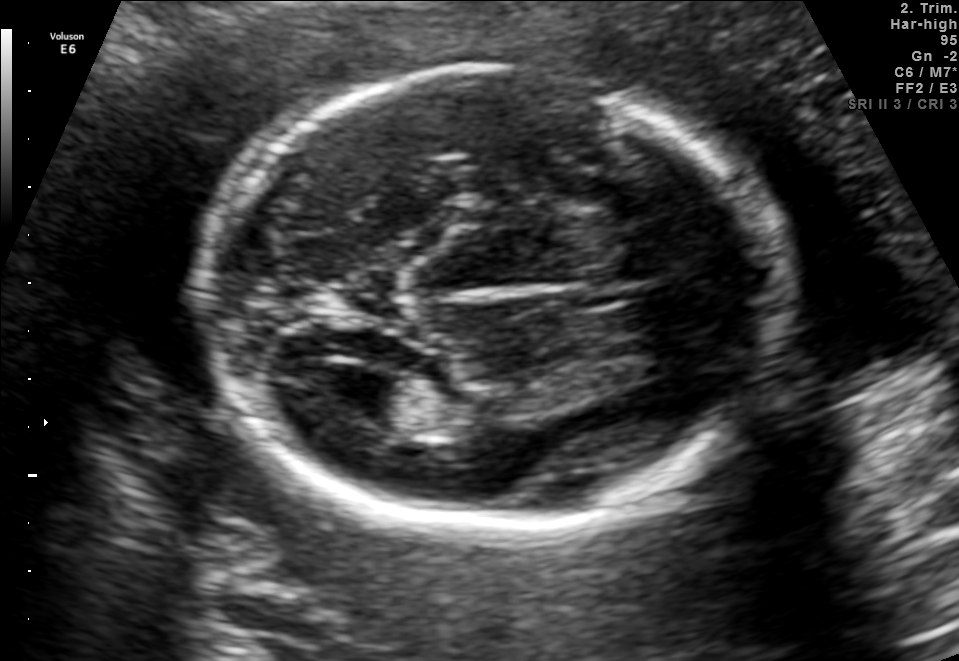
Classify this ultrasound image as one of these — fetal abdomen, fetal brain, fetal femur, fetal thorax, maternal cervix, or other. If it's fetal brain and one of the three standard brain planes (trans-thalamic, trans-cerebellum, trans-ventricular), name which.

Fetal brain (trans-ventricular plane)